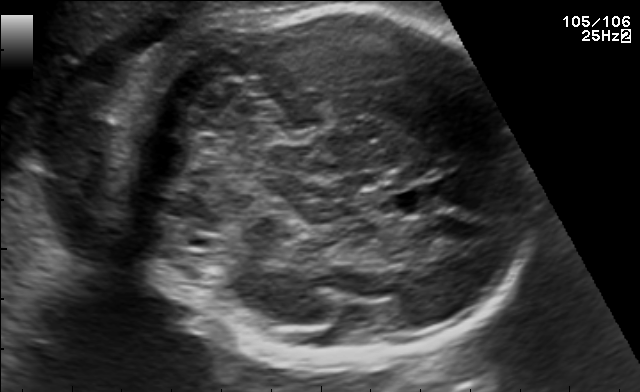
In this fetal brain, trans-cerebellum plane, give the bounding box of the fetal head.

[135,5,519,371]